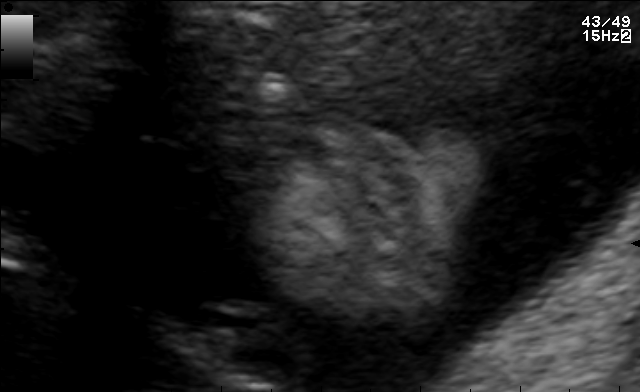
Identify the standard plane in this ultrasound image: fetal abdomen, fetal brain, fetal femur, fetal thorax, maternal cervix, or other. If it's fetal brain and one of the three standard brain planes (trans-thalamic, trans-cerebellum, trans-ventricular), name which.

Other